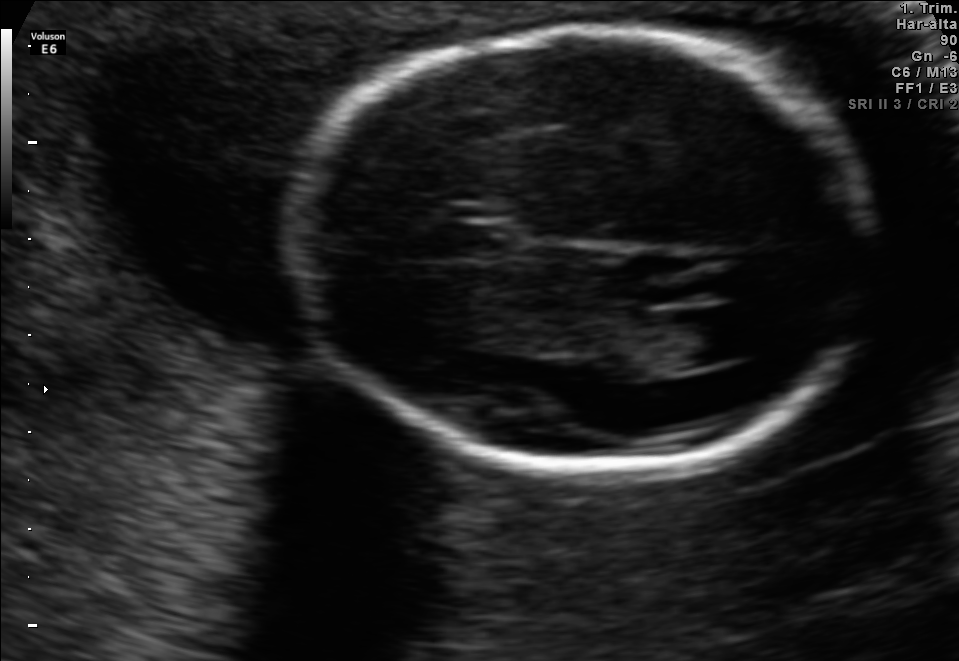
Fetal brain, trans-ventricular plane. Where is the lateral ventricle?

Lateral ventricle bounding box: [651,300,763,375]